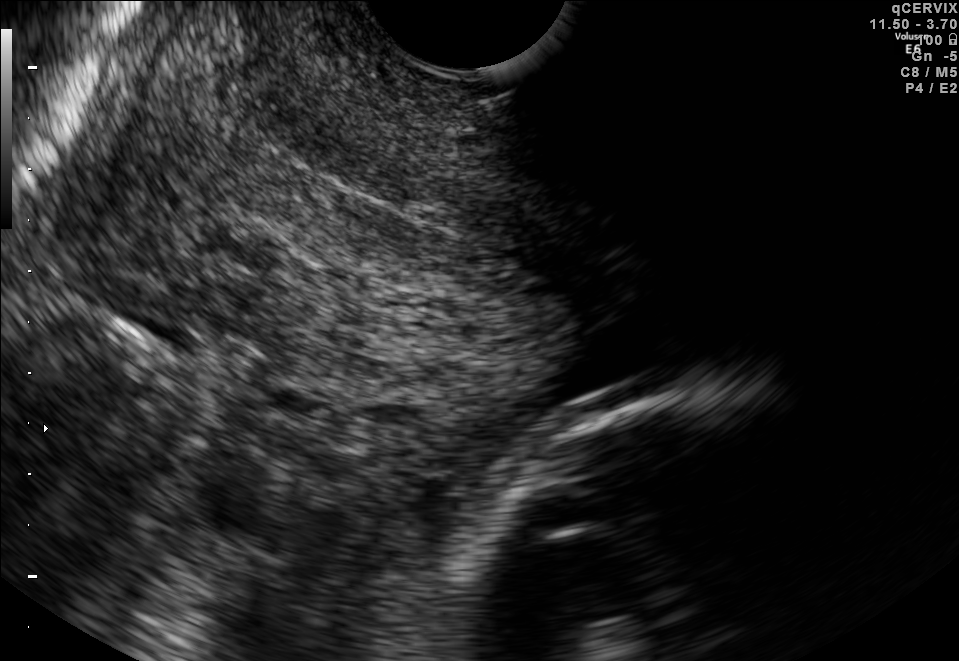
Identify the standard plane in this ultrasound image: fetal abdomen, fetal brain, fetal femur, fetal thorax, maternal cervix, or other. If it's fetal brain and one of the three standard brain planes (trans-thalamic, trans-cerebellum, trans-ventricular), name which.

Maternal cervix